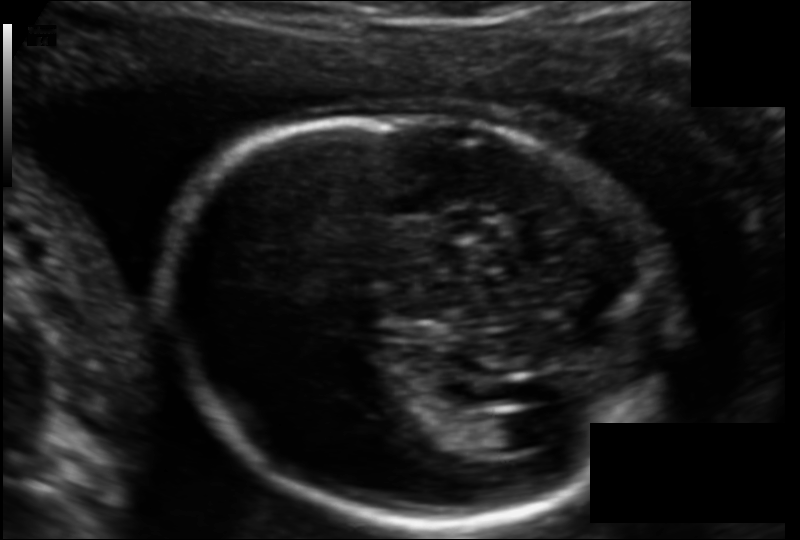
Fetal head ultrasound. Image width: 98.5 mm. Where is the fetal head?

Head bounding box: [172,113,668,524]